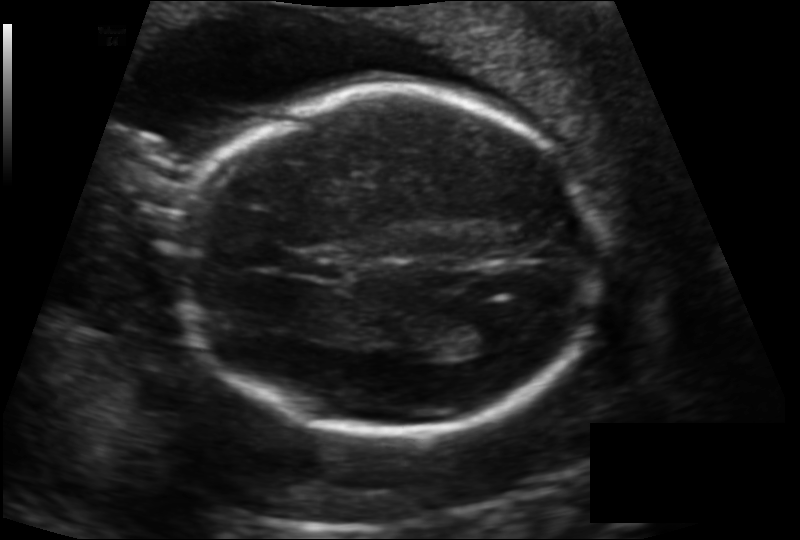
Fetal head ultrasound. Image width: 113.2 mm. Where is the fetal head?

Head bounding box: [175,87,603,435]